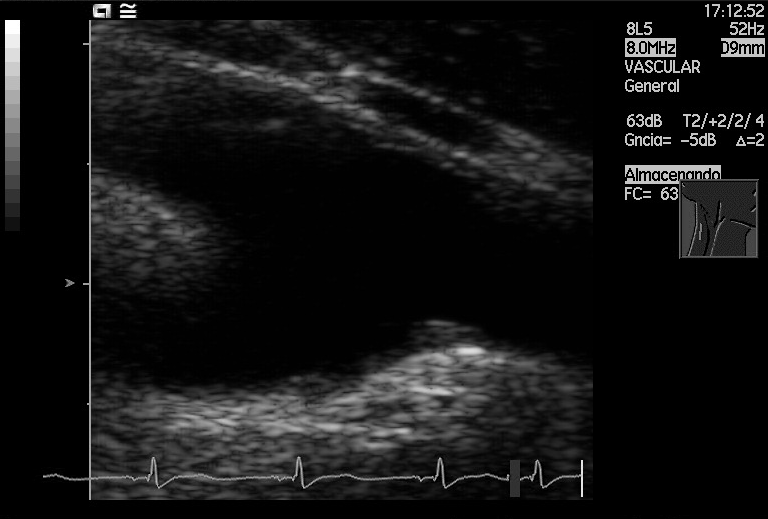
Classify this ultrasound image as one of these — fetal abdomen, fetal brain, fetal femur, fetal thorax, maternal cervix, or other. If it's fetal brain and one of the three standard brain planes (trans-thalamic, trans-cerebellum, trans-ventricular), name which.

Other